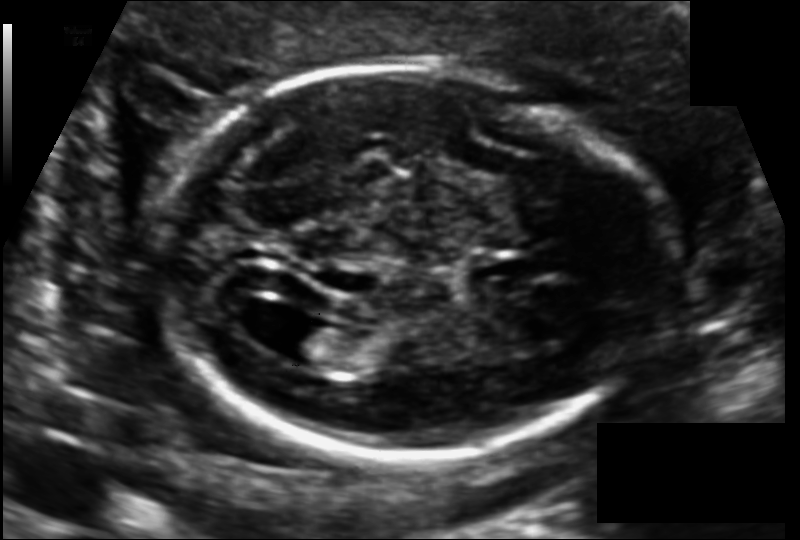
Fetal head ultrasound. Image width: 94.6 mm. Locate the lateral ventricle.

Lateral ventricle: [271,313,351,376]